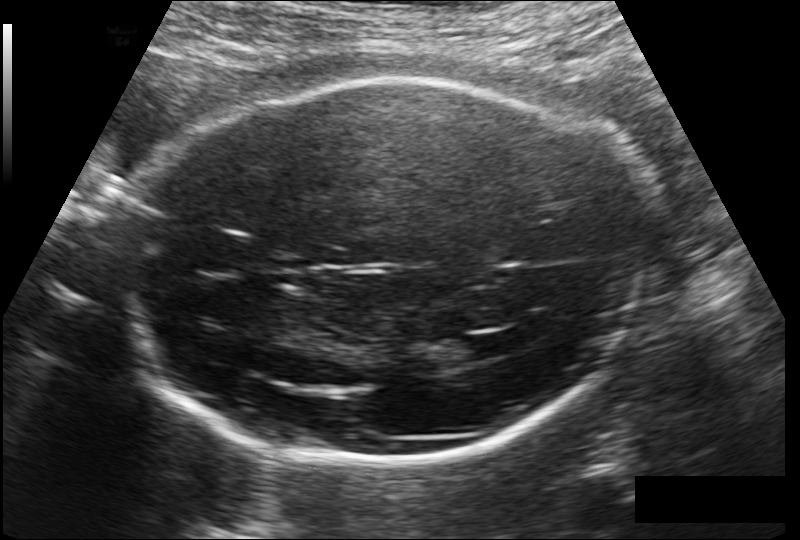
Fetal head ultrasound. Image width: 142.1 mm. Locate the fetal head and, if visible, the cavum septum pellucidum (CSP) and lateral ventricle (LV). Give bounding boxes as [x1,y1,x2,y2].

Head: [125,80,647,465]
Lateral ventricle: [441,334,492,366]